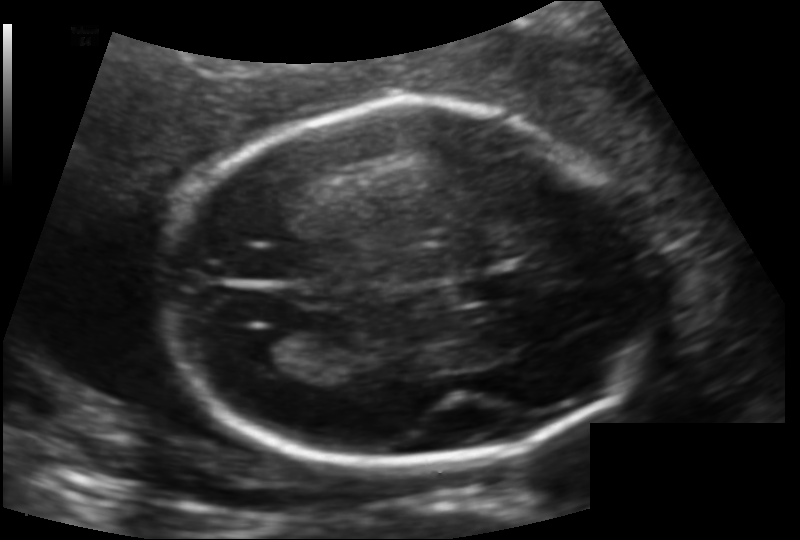
What is the fetal head circumference? Image width is 106.2 mm.

185.7 mm